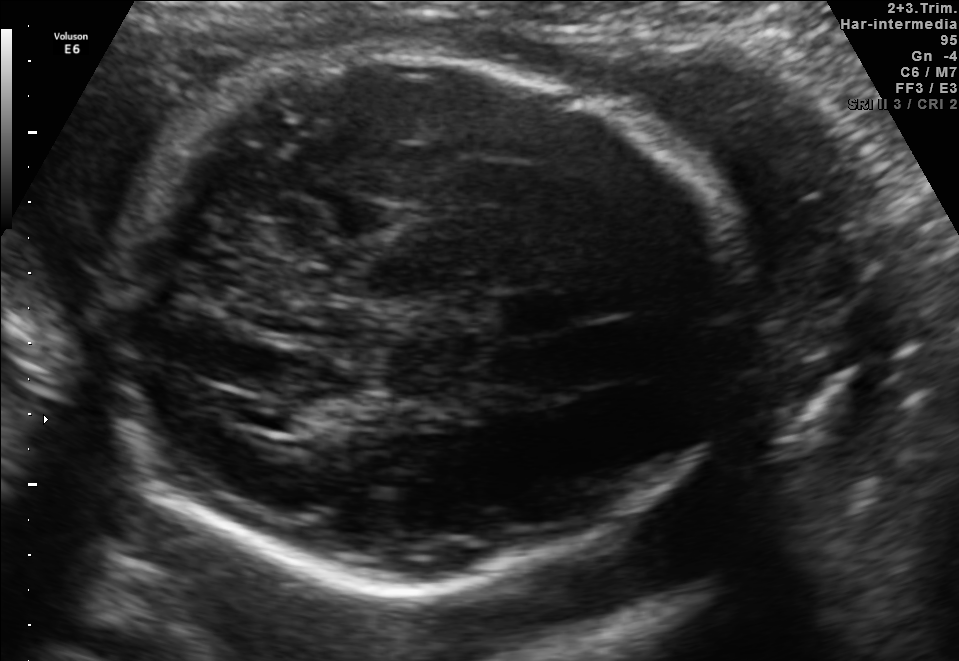
Fetal brain, trans-thalamic plane. Locate the fetal head and, if visible, the cavum septum pellucidum (CSP) and lateral ventricle (LV). Give bounding boxes as [x1,y1,x2,y2].

Head: [113,52,734,591]
CSP: [501,294,570,334]
Lateral ventricle: [229,389,313,437]